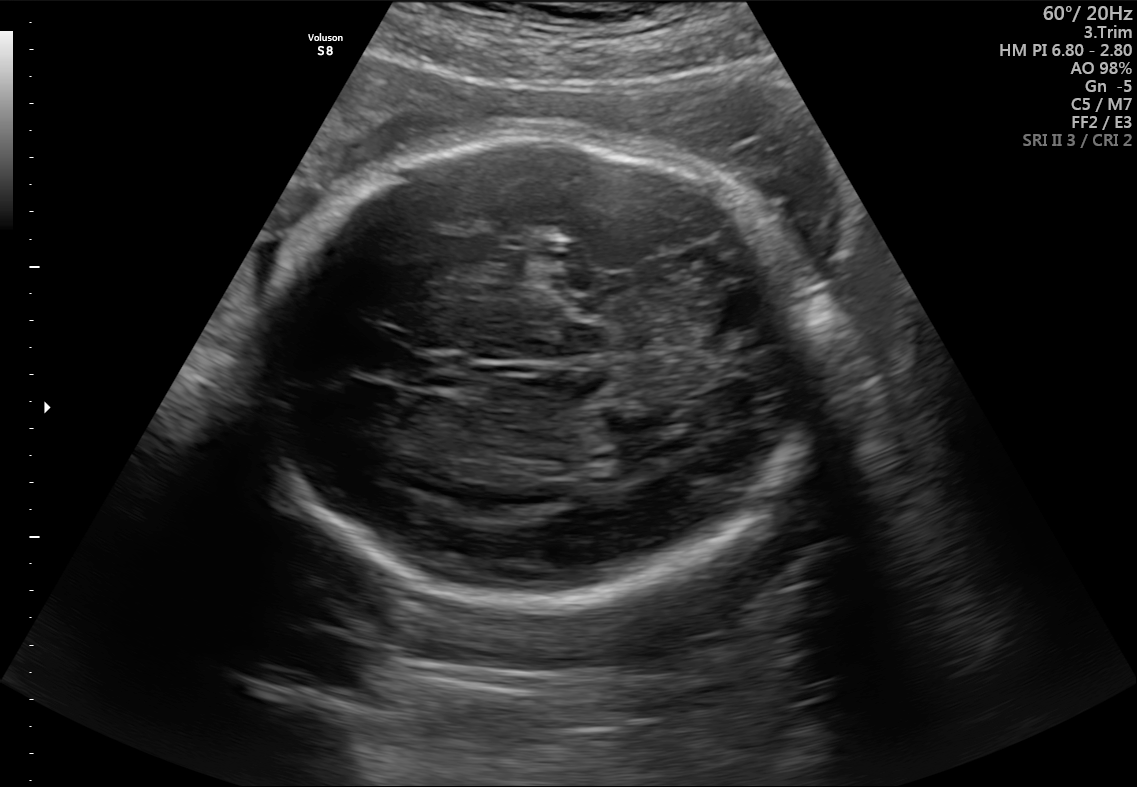
Classify this ultrasound image as one of these — fetal abdomen, fetal brain, fetal femur, fetal thorax, maternal cervix, or other. If it's fetal brain and one of the three standard brain planes (trans-thalamic, trans-cerebellum, trans-ventricular), name which.

Fetal brain (trans-thalamic plane)